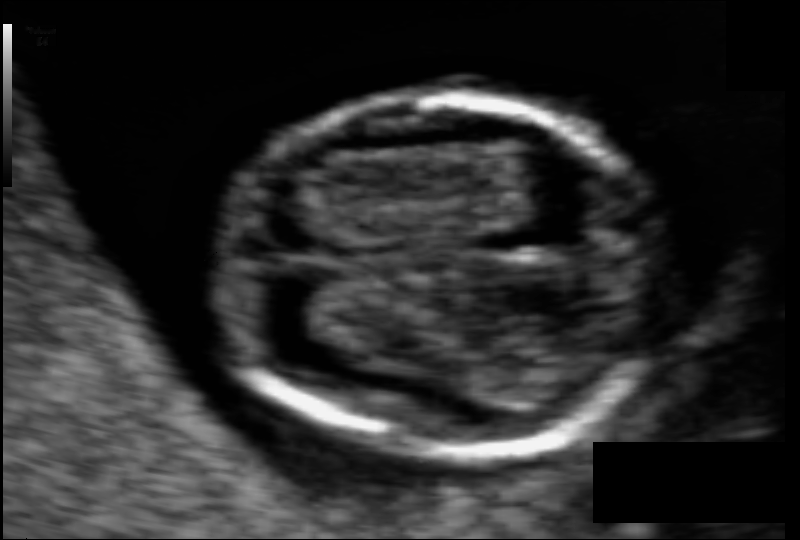
Fetal head ultrasound. Image width: 44.9 mm. Give [x1,y1,x2,y2] bounding boxes for each visible structure among: fetal head, CSP, LV.

Head: [214,98,671,450]